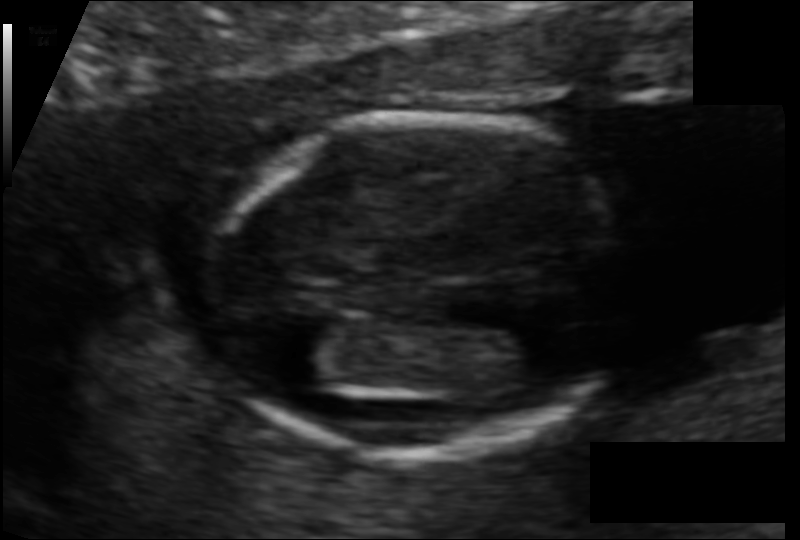
Fetal head ultrasound. Image width: 65.5 mm. Give [x1,y1,x2,y2] bounding boxes for each visible structure among: fetal head, CSP, LV.

Head: [210,110,630,457]